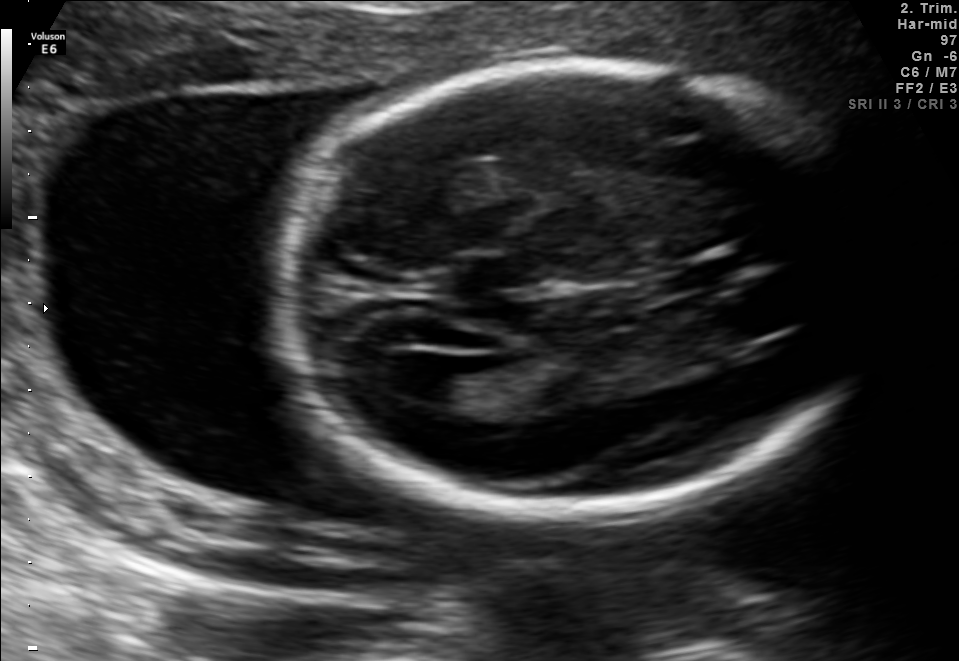
Fetal brain, trans-ventricular plane. Locate the fetal head.

Head: [264,53,891,526]